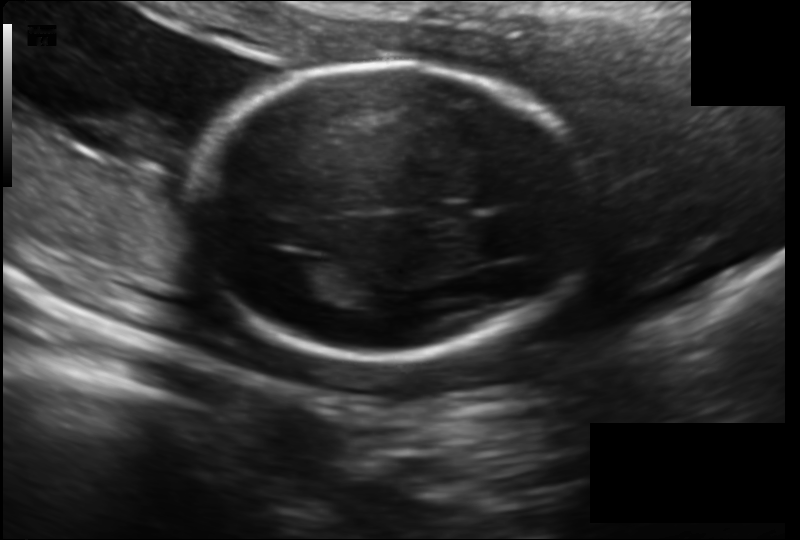
Measure the fetal head circumference shown in this ultrasound image. Image width: 126.8 mm.

Head circumference: 180.8 mm.